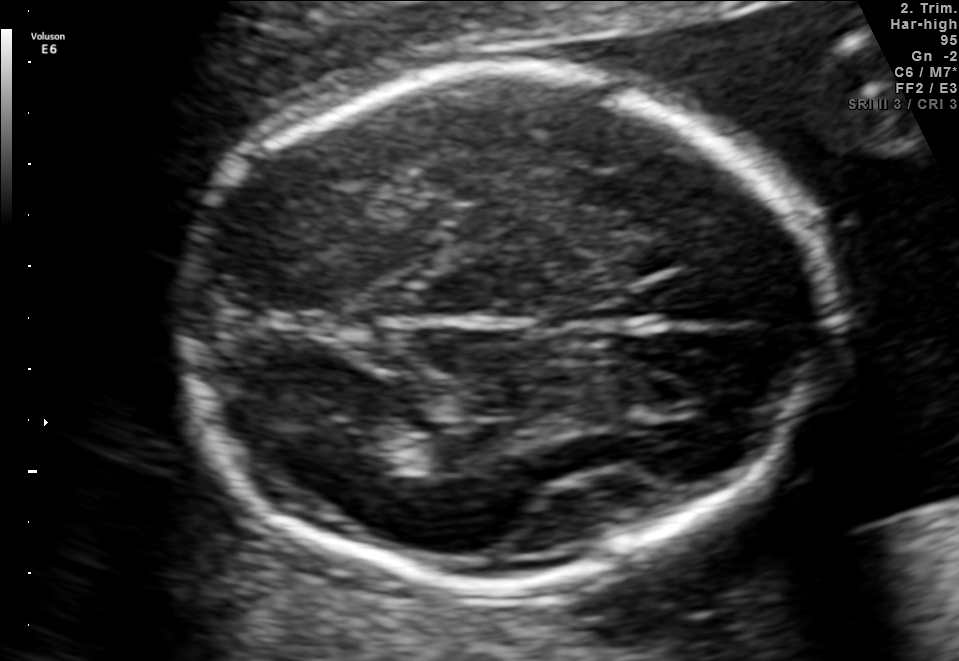
Fetal brain, trans-thalamic plane. Locate the fetal head.

Head: [177,71,828,582]